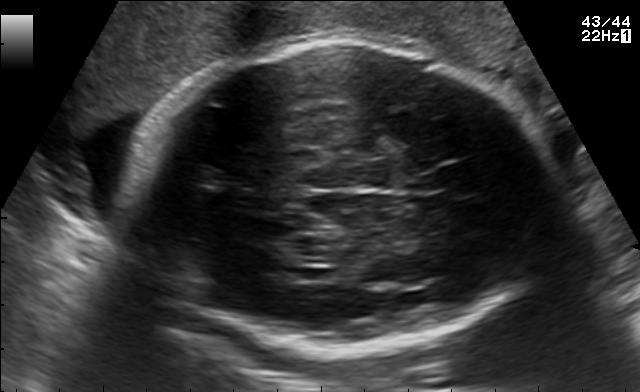
Fetal brain, trans-thalamic plane. Where is the fetal head?

Head bounding box: [131,43,552,357]